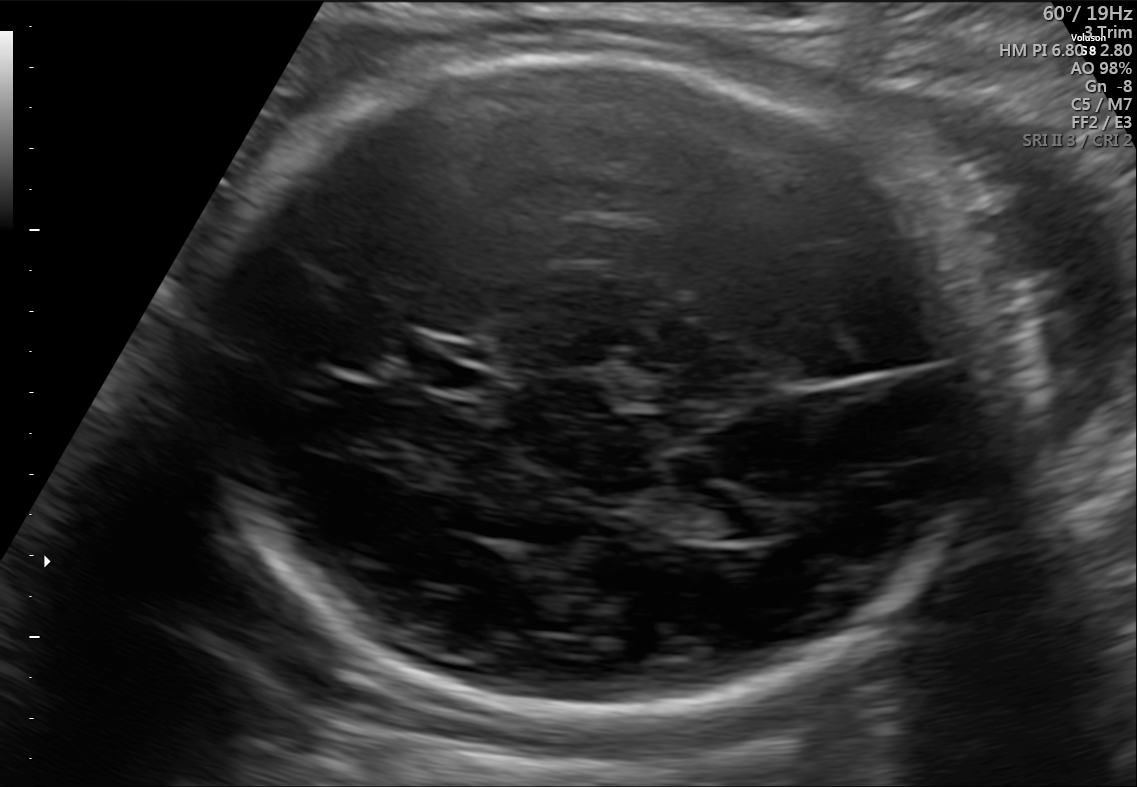
In this fetal brain, trans-ventricular plane, give bounding boxes for the head outline, cavum septum pellucidum (CSP), and lateral ventricle (LV), where visible.

Head: [173,51,988,736]
CSP: [393,328,498,402]
Lateral ventricle: [703,506,782,540]